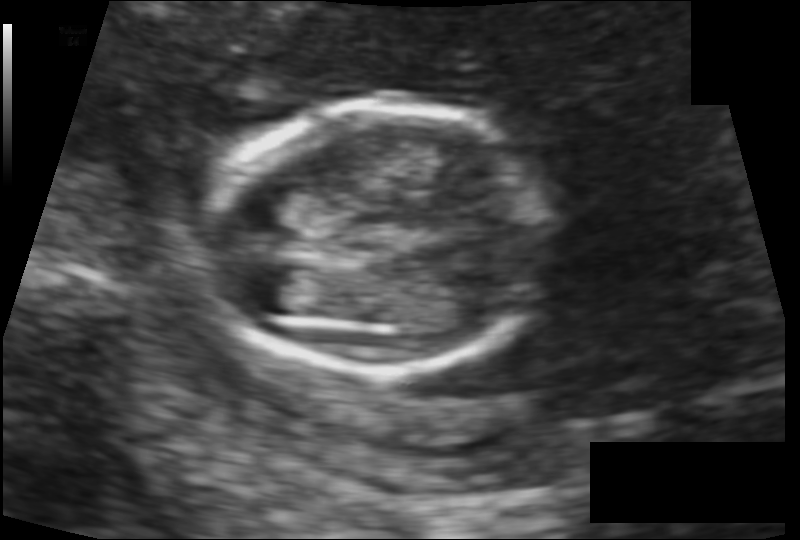
Estimate the fetal head circumference from this 2D ultrasound.

Head circumference: 108.0 mm (image width 88.5 mm).